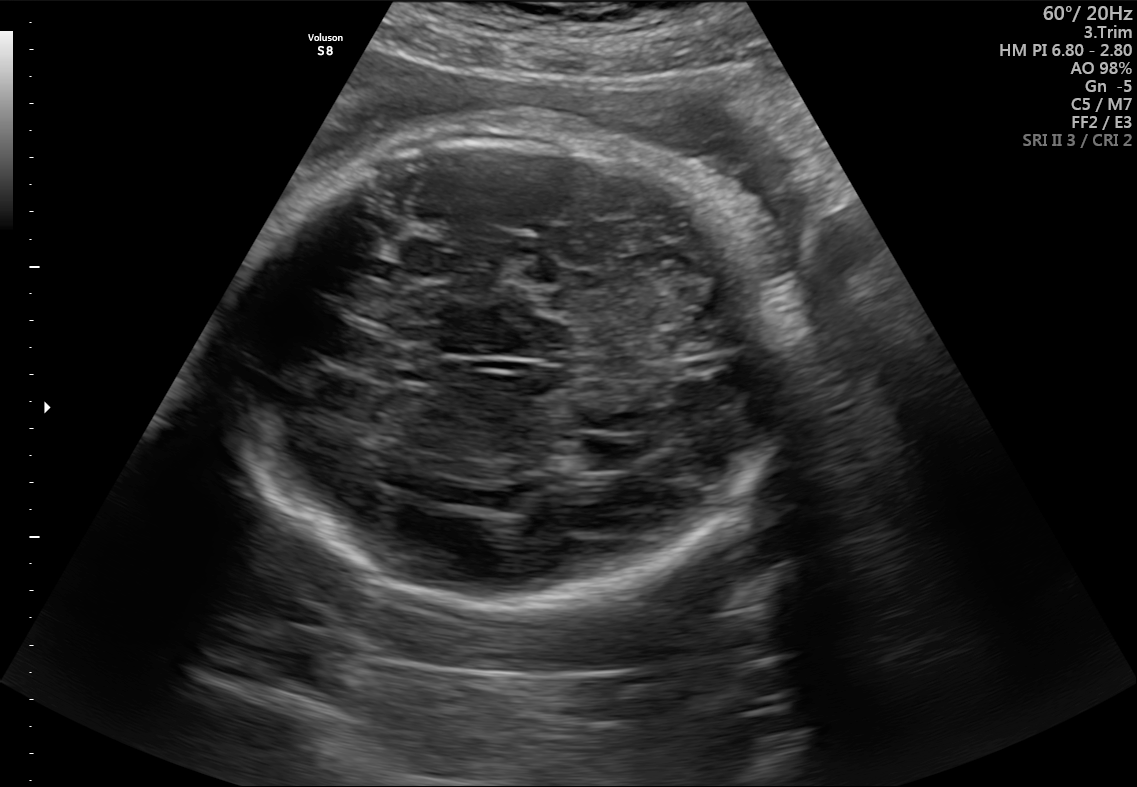
Fetal brain, trans-thalamic plane. Where is the fetal head?

Head bounding box: [221,130,798,605]